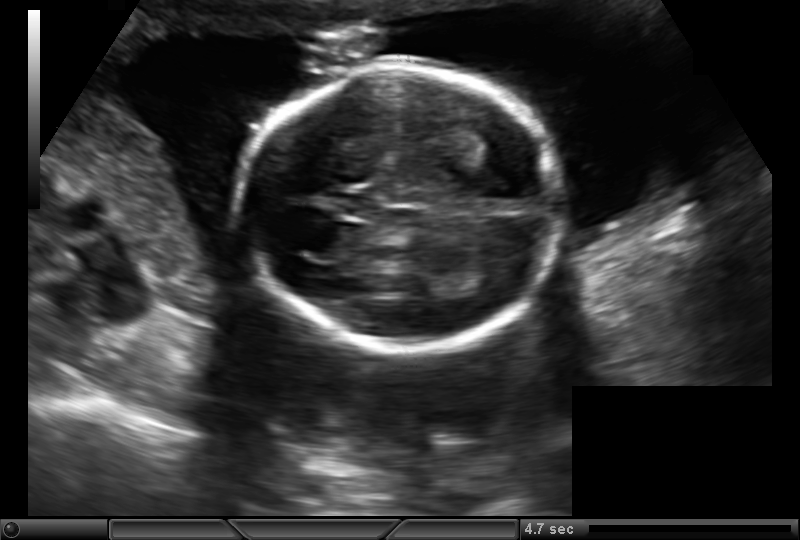
Fetal head ultrasound. Image width: 129.0 mm. Where is the fetal head?

Head bounding box: [241,65,557,350]